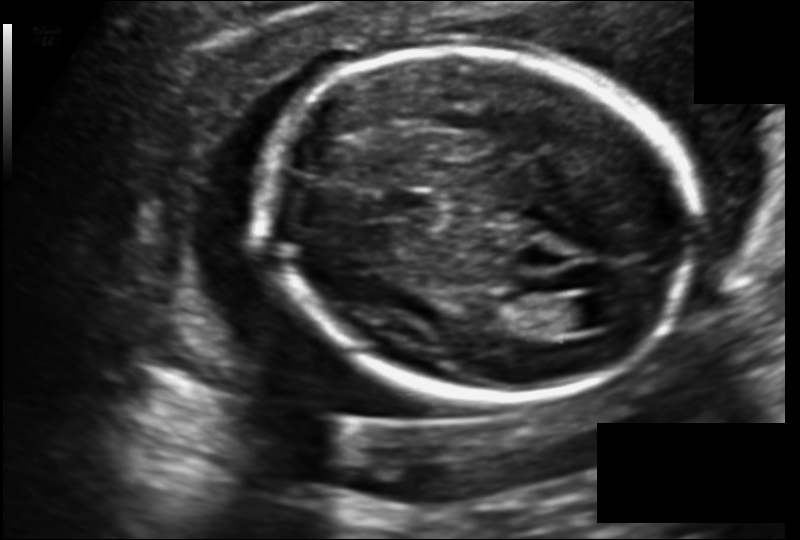
Fetal head ultrasound. Image width: 111.6 mm. Locate the cavum septum pellucidum.

CSP: [386,191,439,220]